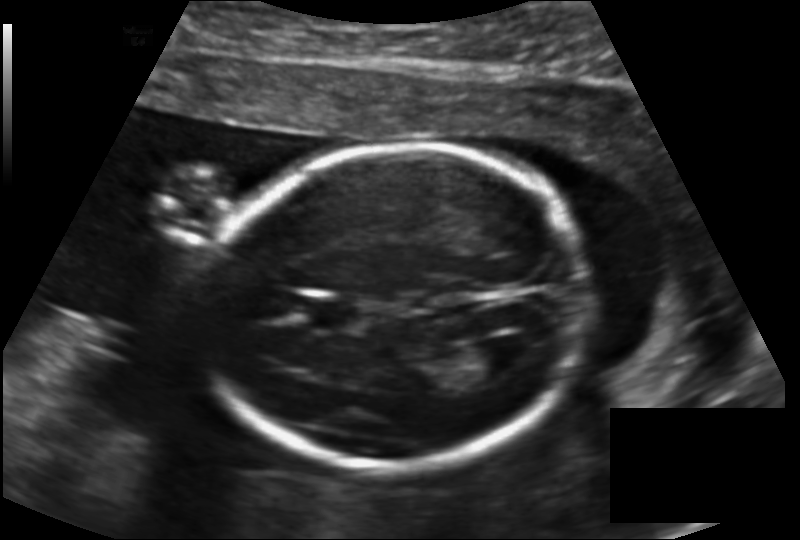
What is the fetal head circumference? Image width is 117.6 mm.

169.7 mm